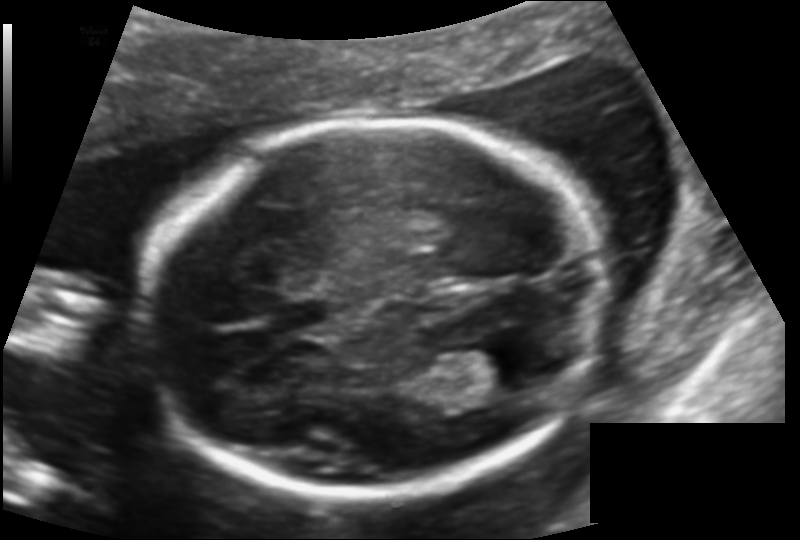
Fetal head ultrasound. Image width: 105.2 mm. Locate the cavum septum pellucidum.

CSP: [267,294,336,336]